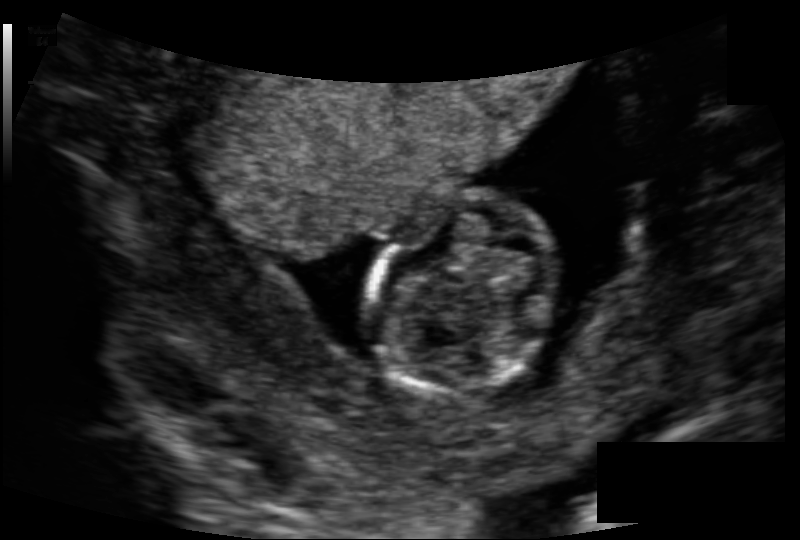
Fetal head ultrasound. Image width: 94.4 mm. Locate the fetal head and, if visible, the cavum septum pellucidum (CSP) and lateral ventricle (LV). Give bounding boxes as [x1,y1,x2,y2].

Head: [371,193,561,391]